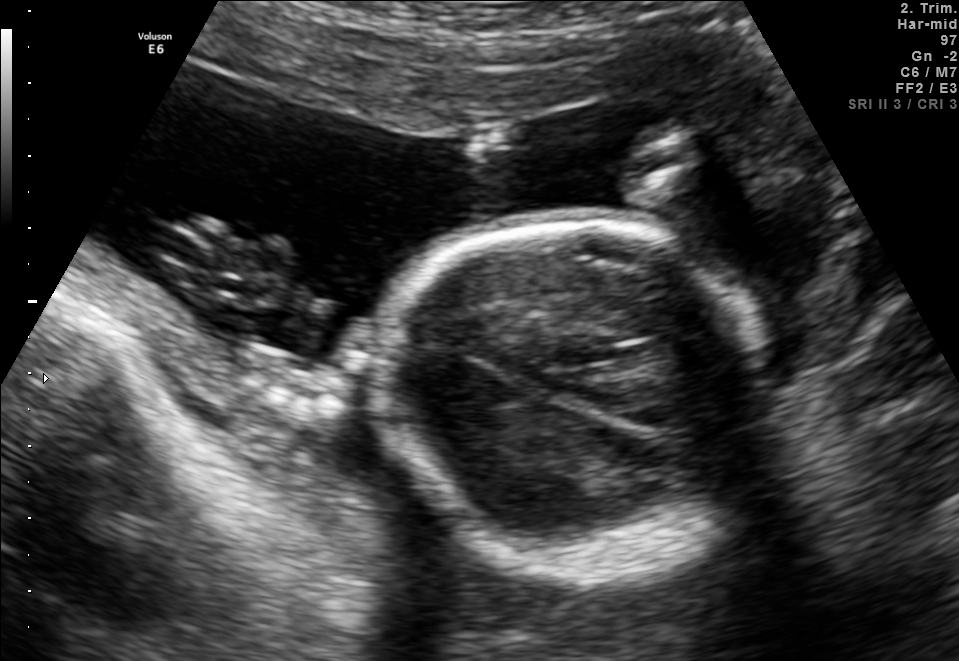
In this fetal brain, trans-thalamic plane, give the bounding box of the fetal head.

[369,220,776,575]